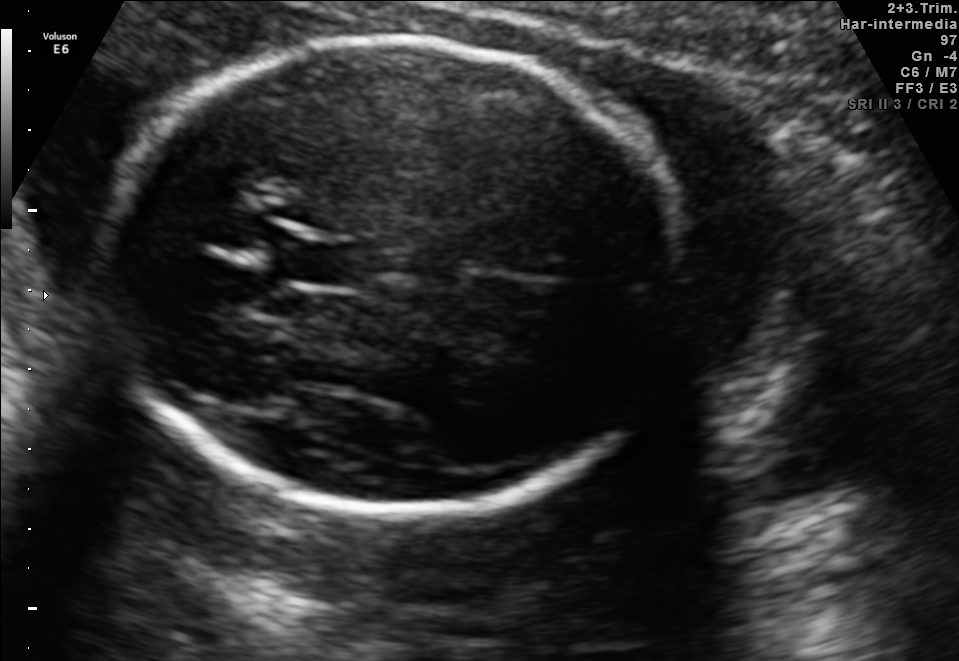
In this fetal brain, trans-thalamic plane, give bounding boxes for the head outline, cavum septum pellucidum (CSP), and lateral ventricle (LV), where visible.

Head: [99,40,688,513]
CSP: [280,239,364,288]